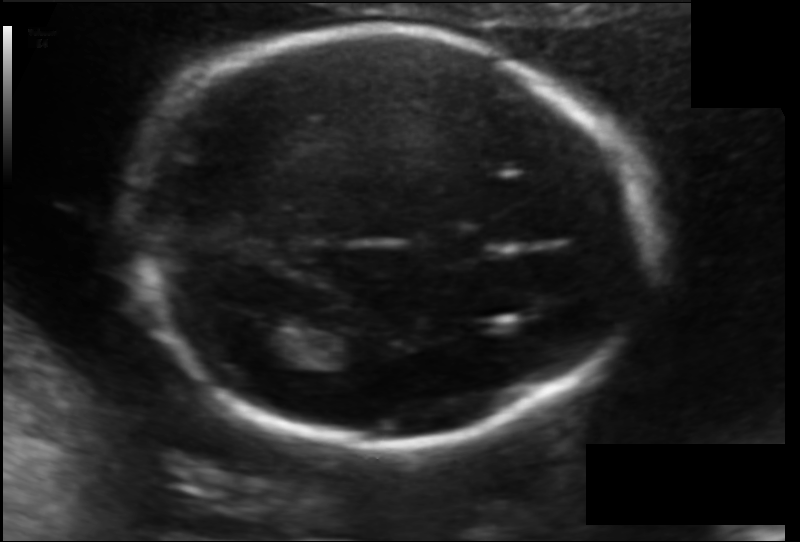
Estimate the fetal head circumference from this 2D ultrasound. Image width: 91.4 mm.

Head circumference: 174.5 mm.